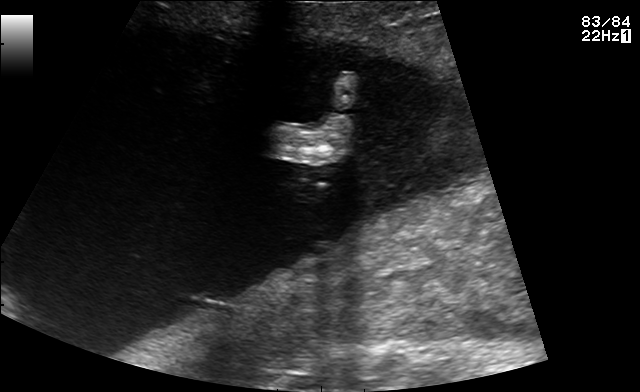
Which standard ultrasound plane is shown: fetal abdomen, fetal brain, fetal femur, fetal thorax, maternal cervix, or other? If it's fetal brain and one of the three standard brain planes (trans-thalamic, trans-cerebellum, trans-ventricular), name which.

Other